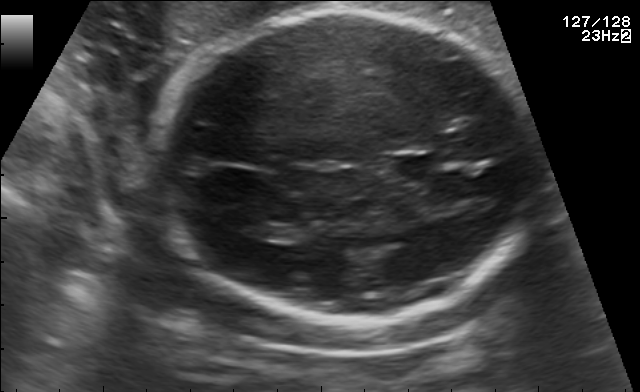
Fetal brain, trans-thalamic plane. Where is the cavum septum pellucidum?

CSP bounding box: [386,155,432,179]